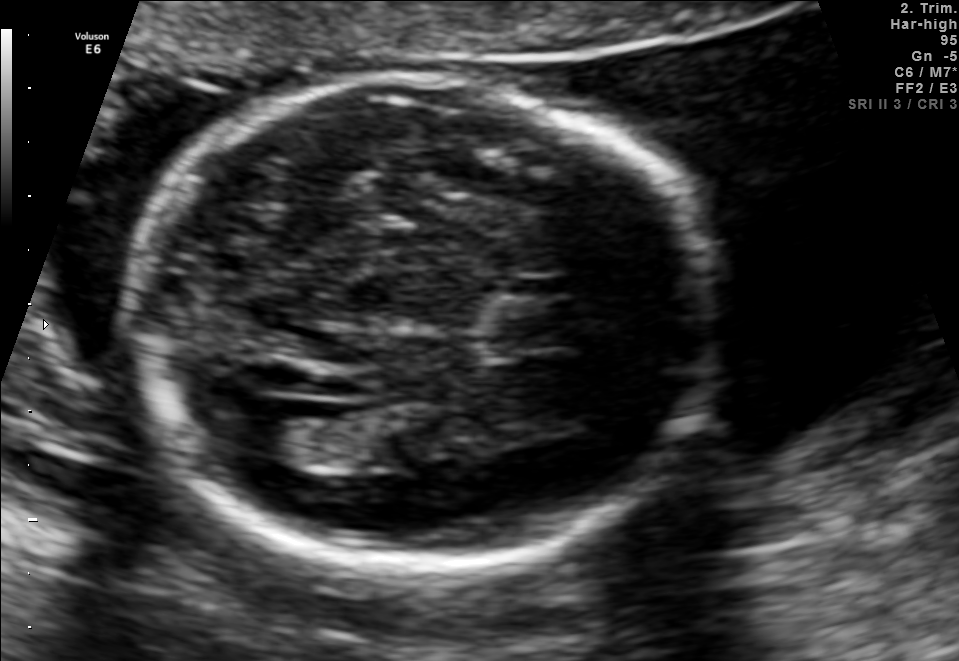
In this fetal brain, trans-ventricular plane, give the bounding box of the lateral ventricle.

[226,393,330,467]